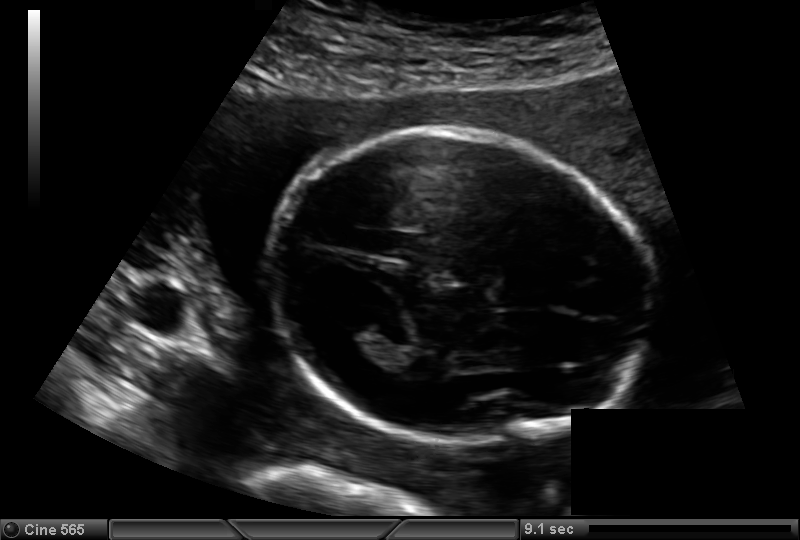
Fetal head ultrasound. Image width: 113.5 mm. Locate the fetal head.

Head: [270,131,653,450]